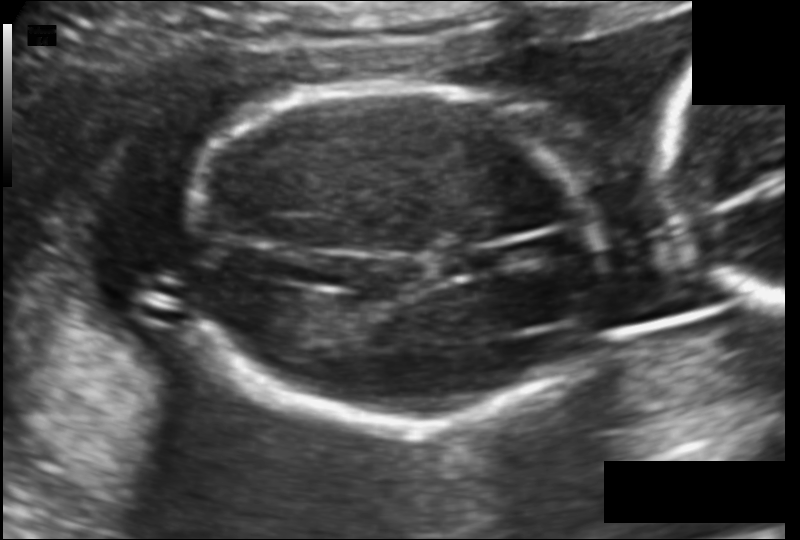
Estimate the fetal head circumference from this 2D ultrasound. Image width: 94.3 mm.

Head circumference: 146.4 mm.